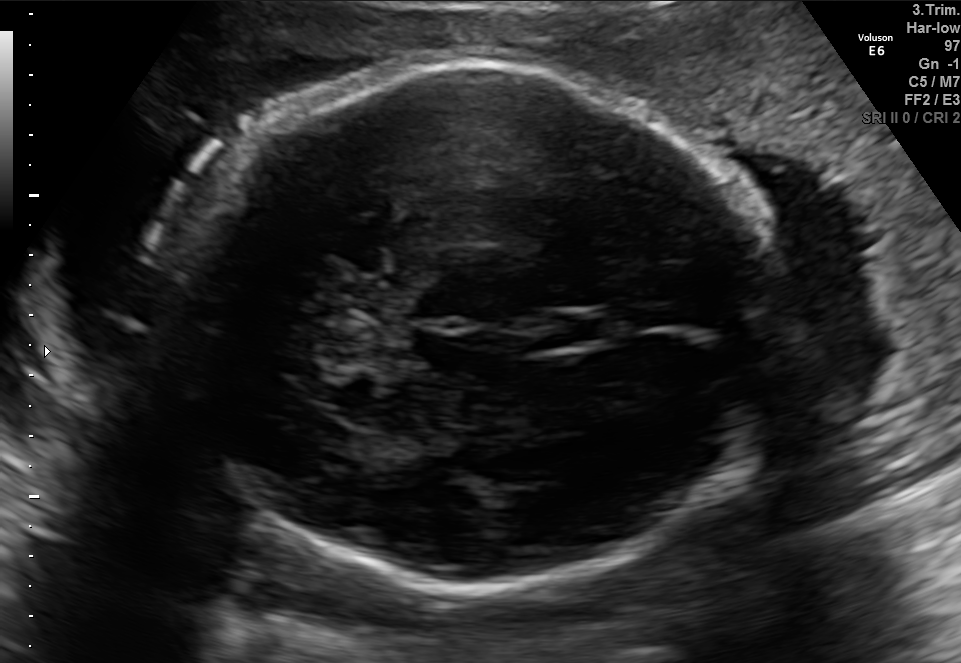
Fetal brain, trans-thalamic plane. Where is the cavum septum pellucidum?

CSP bounding box: [556,304,623,350]